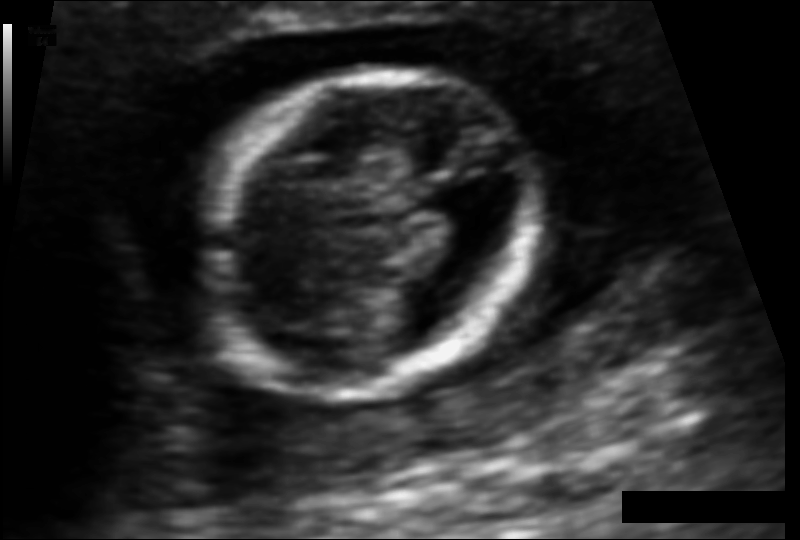
Fetal head ultrasound. Image width: 73.5 mm. Where is the fetal head?

Head bounding box: [184,68,538,394]